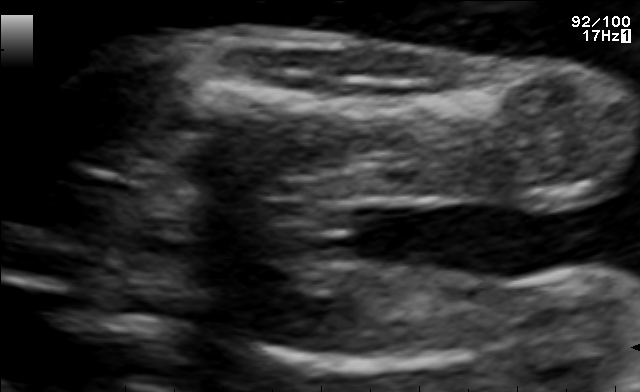
Identify the standard plane in this ultrasound image: fetal abdomen, fetal brain, fetal femur, fetal thorax, maternal cervix, or other. If it's fetal brain and one of the three standard brain planes (trans-thalamic, trans-cerebellum, trans-ventricular), name which.

Fetal femur